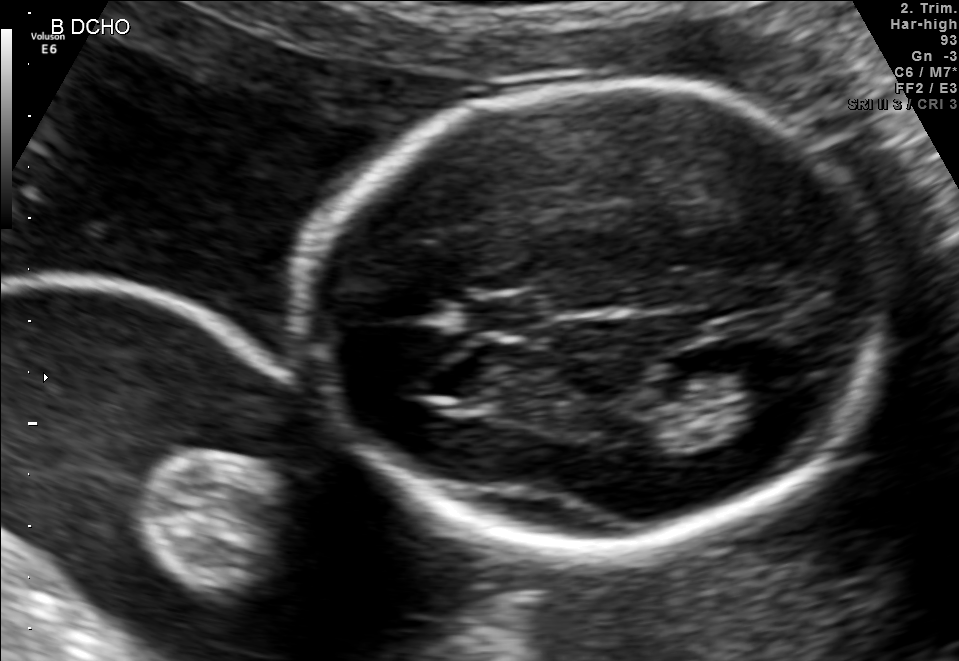
Which standard ultrasound plane is shown: fetal abdomen, fetal brain, fetal femur, fetal thorax, maternal cervix, or other? If it's fetal brain and one of the three standard brain planes (trans-thalamic, trans-cerebellum, trans-ventricular), name which.

Fetal brain (trans-thalamic plane)